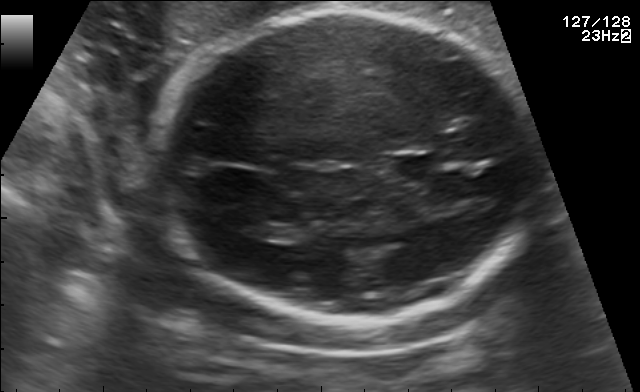
In this fetal brain, trans-thalamic plane, give bounding boxes for the head outline, cavum septum pellucidum (CSP), and lateral ventricle (LV), where visible.

Head: [157,12,543,325]
CSP: [386,155,432,179]
Lateral ventricle: [236,217,282,242]